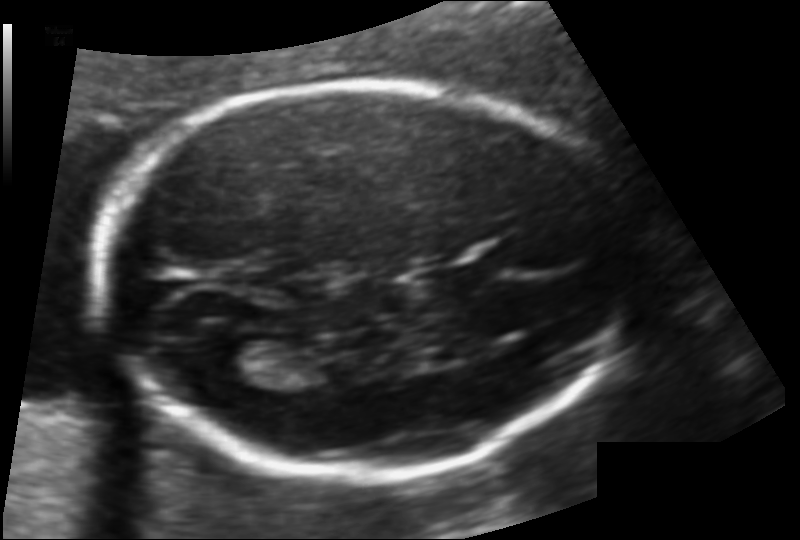
Fetal head ultrasound. Image width: 93.3 mm. Where is the lateral ventricle?

Lateral ventricle bounding box: [200,339,280,379]